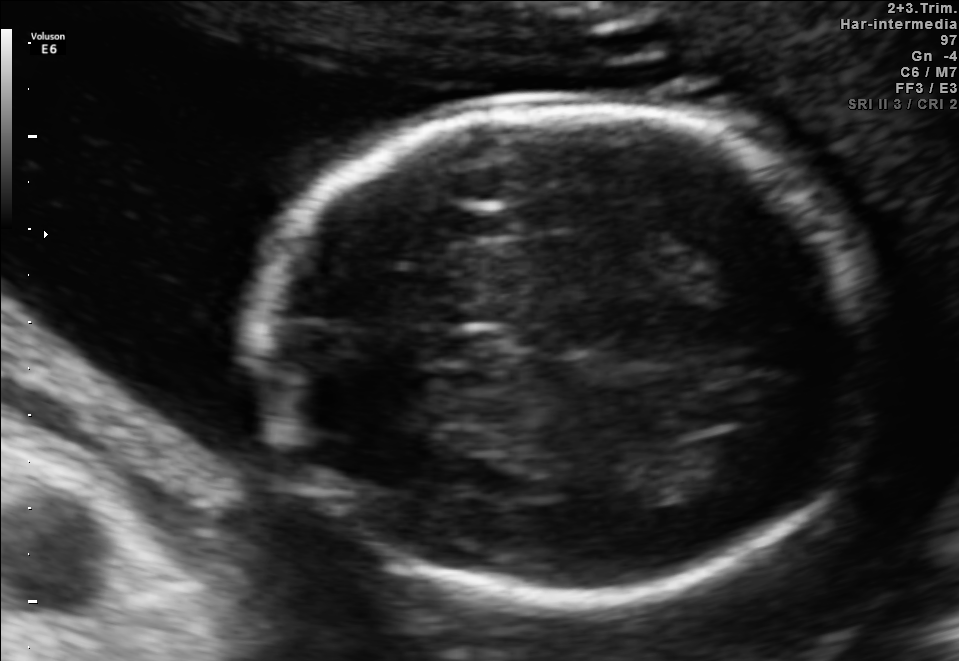
Fetal brain, trans-ventricular plane. Locate the lateral ventricle.

Lateral ventricle: [685,421,788,494]